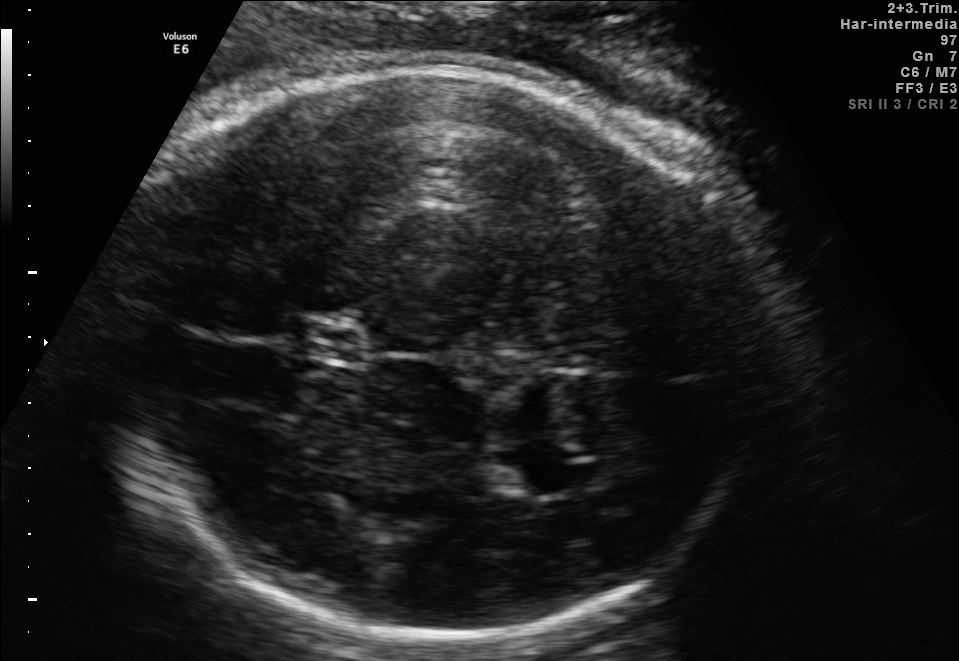
Fetal brain, trans-thalamic plane. Locate the fetal head.

Head: [96,67,769,634]